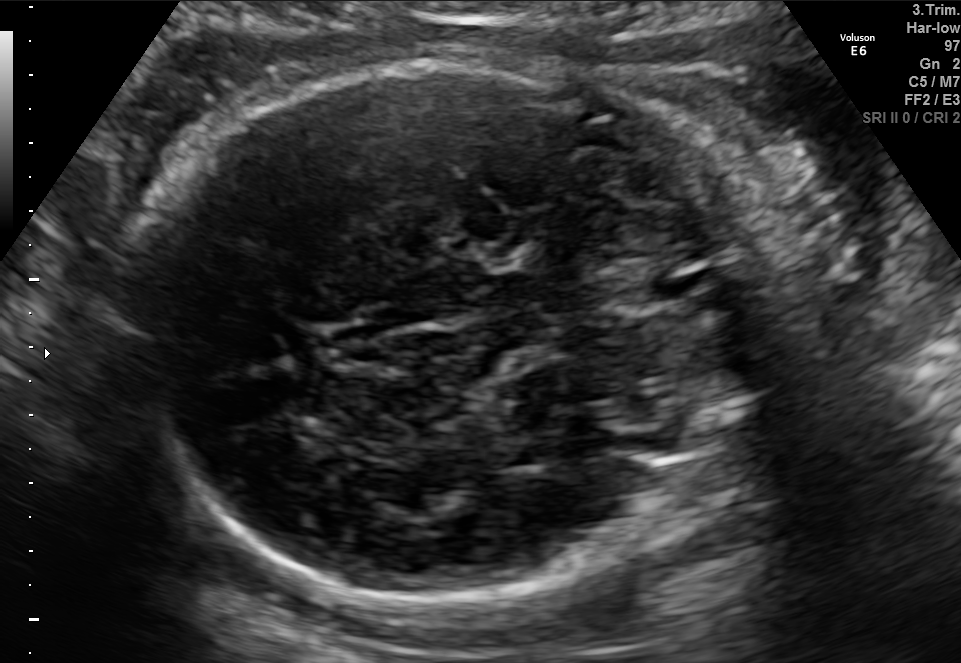
Fetal brain, trans-cerebellum plane. Give [x1,y1,x2,y2] bounding boxes for each visible structure among: fetal head, CSP, LV.

Head: [129,59,748,598]